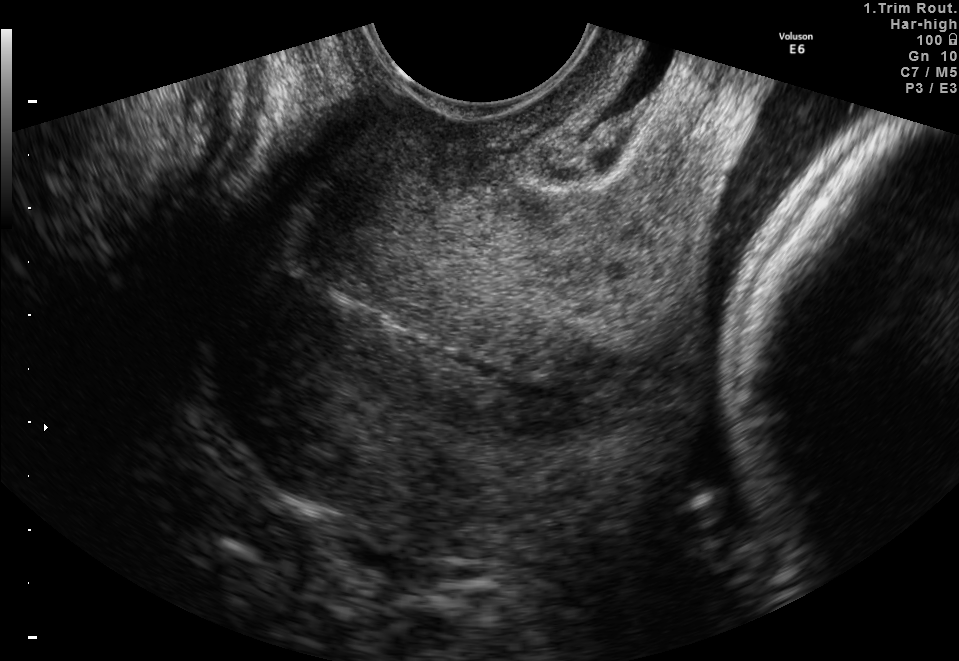
Classify this ultrasound image as one of these — fetal abdomen, fetal brain, fetal femur, fetal thorax, maternal cervix, or other. If it's fetal brain and one of the three standard brain planes (trans-thalamic, trans-cerebellum, trans-ventricular), name which.

Maternal cervix